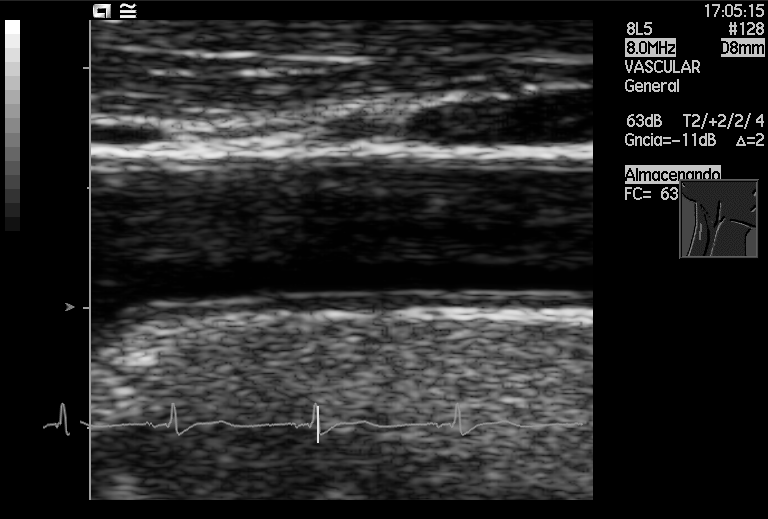
This is a 2D ultrasound frame. Does it show fetal abdomen, fetal brain, fetal femur, fetal thorax, maternal cervix, or other? If it's fetal brain and one of the three standard brain planes (trans-thalamic, trans-cerebellum, trans-ventricular), name which.

Other